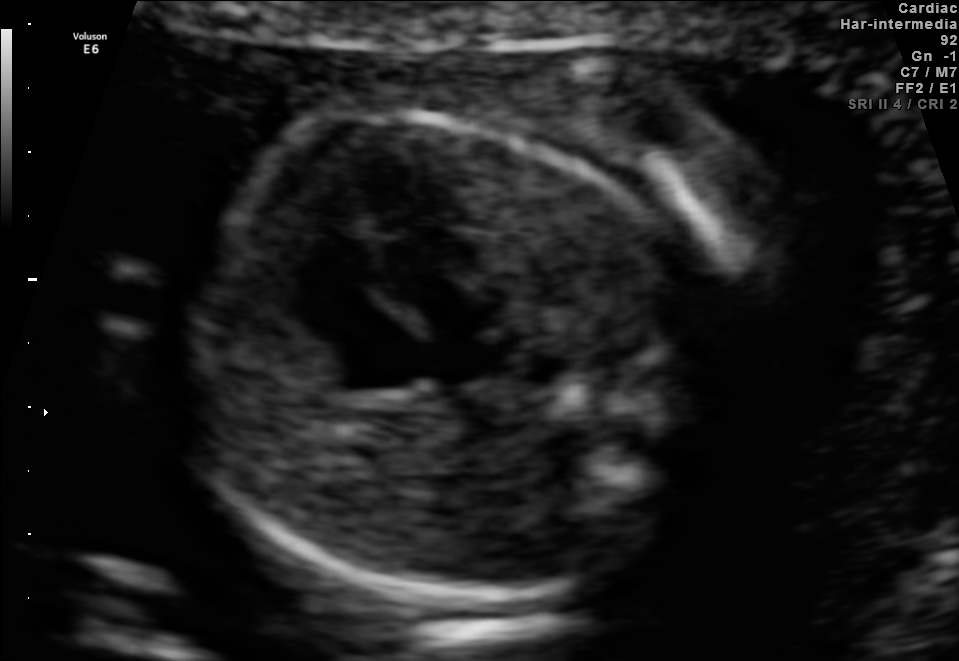
Which standard ultrasound plane is shown: fetal abdomen, fetal brain, fetal femur, fetal thorax, maternal cervix, or other? If it's fetal brain and one of the three standard brain planes (trans-thalamic, trans-cerebellum, trans-ventricular), name which.

Fetal thorax